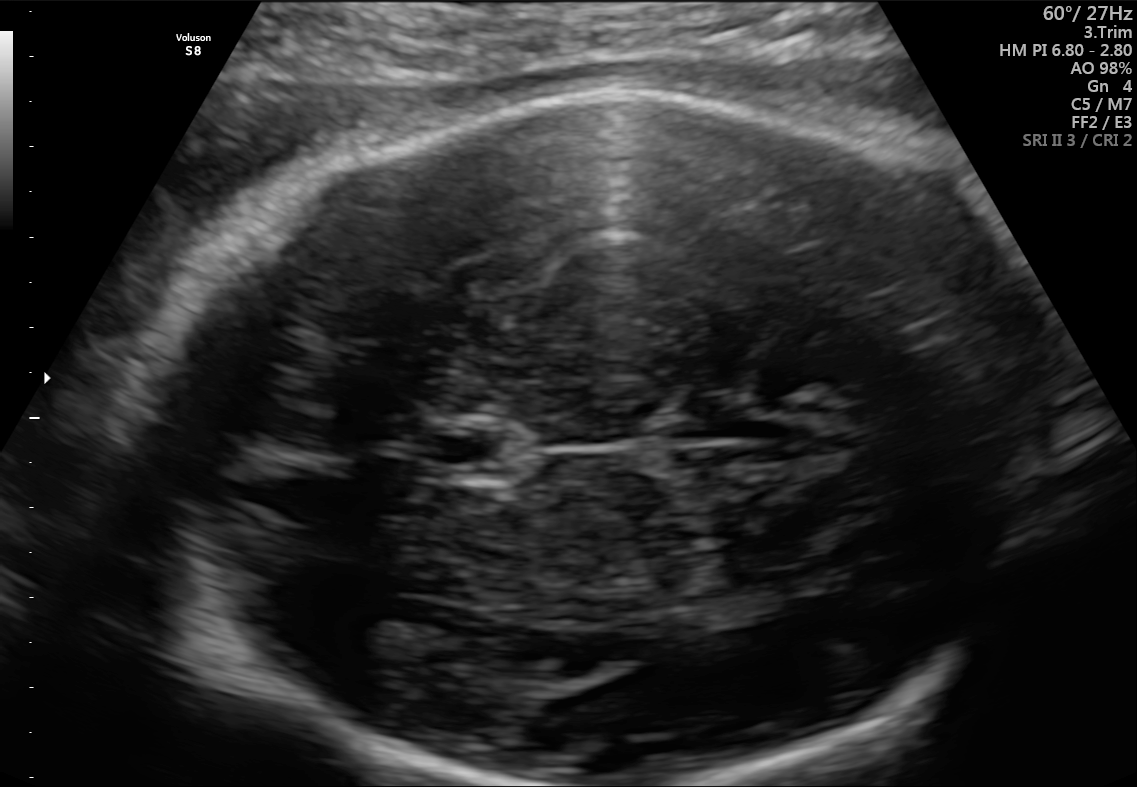
Classify this ultrasound image as one of these — fetal abdomen, fetal brain, fetal femur, fetal thorax, maternal cervix, or other. If it's fetal brain and one of the three standard brain planes (trans-thalamic, trans-cerebellum, trans-ventricular), name which.

Fetal brain (trans-thalamic plane)